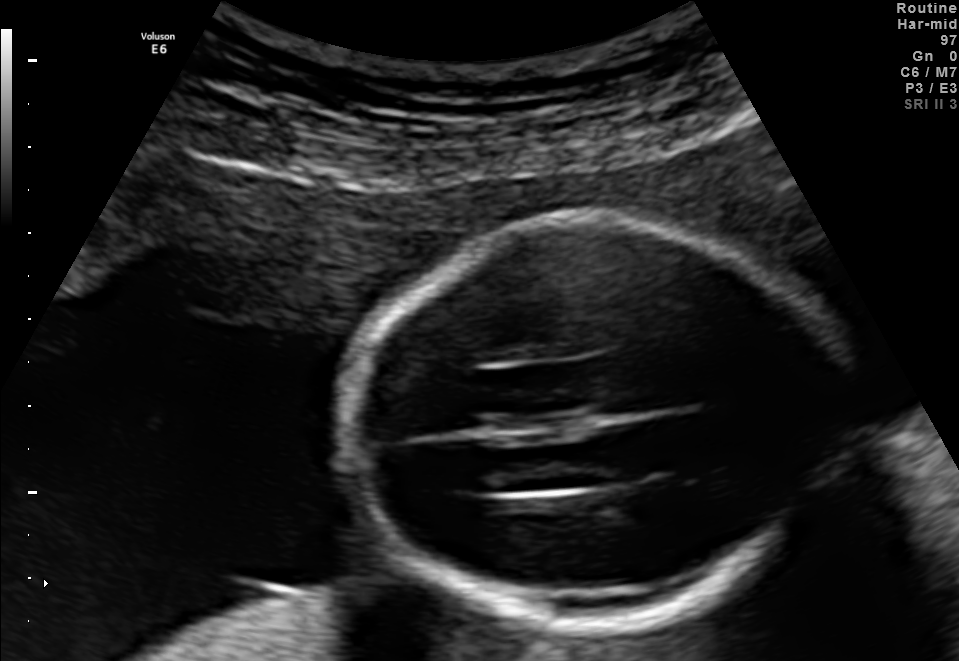
In this fetal brain, trans-thalamic plane, give the bounding box of the fetal head.

[340,215,845,624]